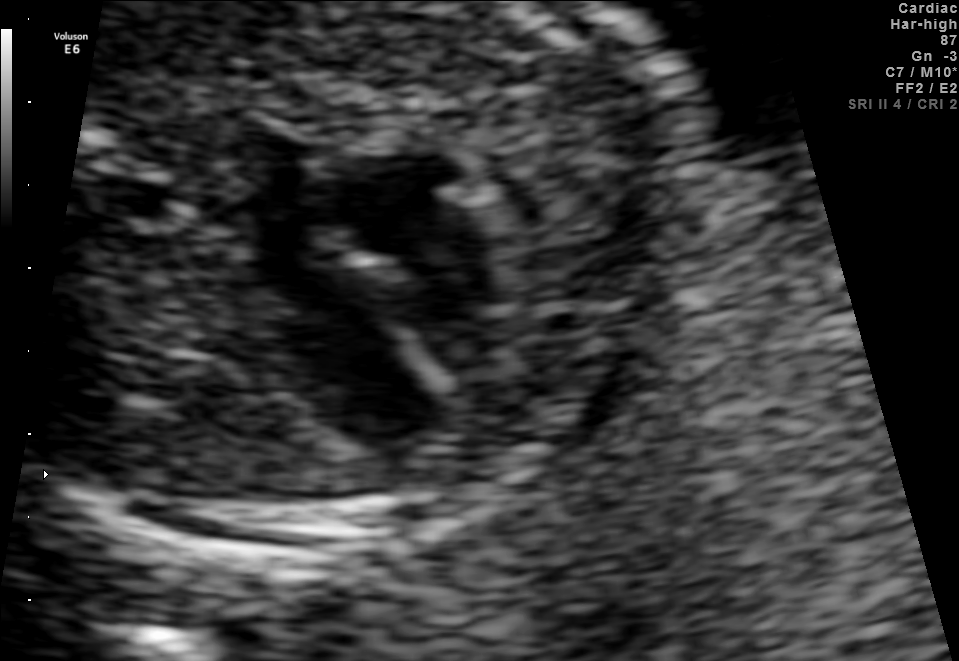
Which standard ultrasound plane is shown: fetal abdomen, fetal brain, fetal femur, fetal thorax, maternal cervix, or other? If it's fetal brain and one of the three standard brain planes (trans-thalamic, trans-cerebellum, trans-ventricular), name which.

Fetal thorax